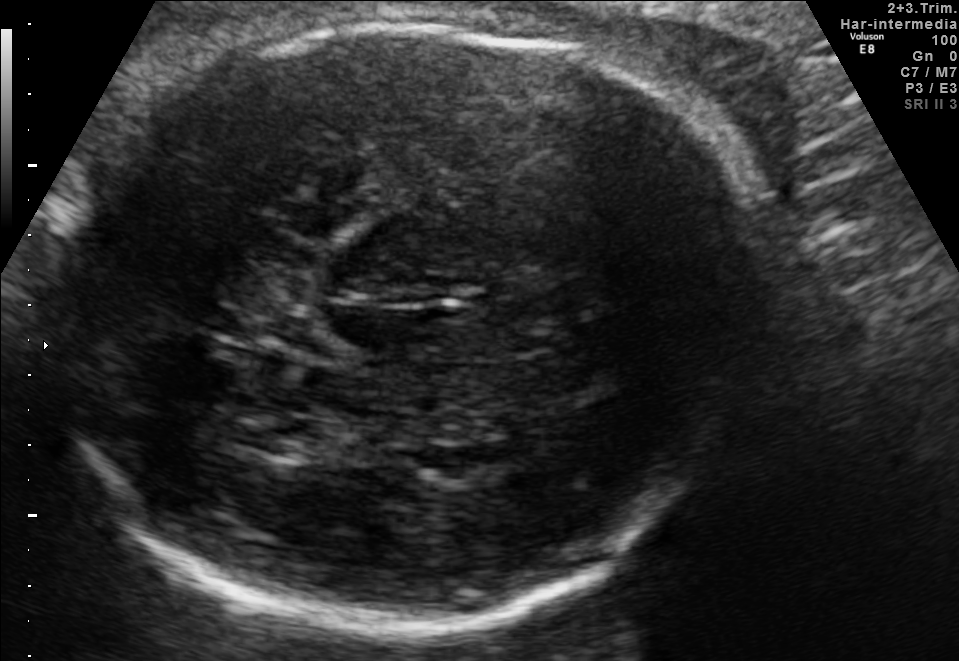
Fetal brain, trans-thalamic plane. Where is the lateral ventricle?

Lateral ventricle bounding box: [238,404,327,464]